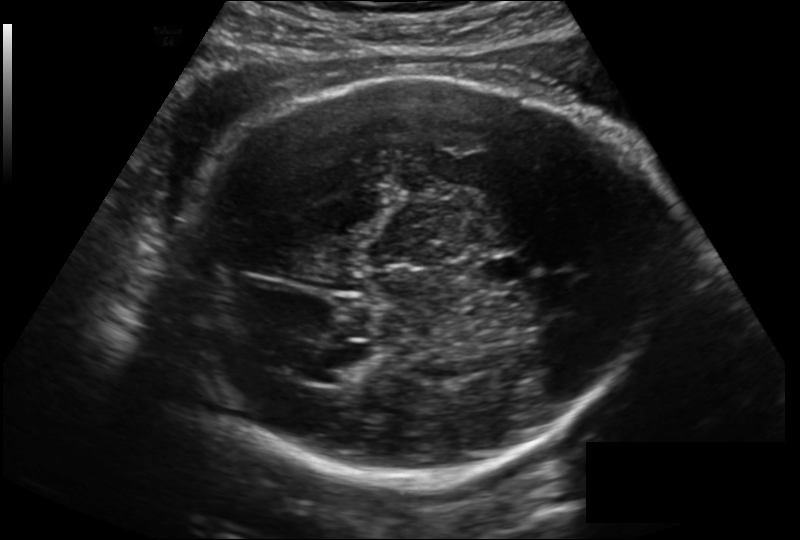
In this fetal head ultrasound, give the bounding box of the lateral ventricle. Image width: 159.3 mm.

[313,348,372,386]